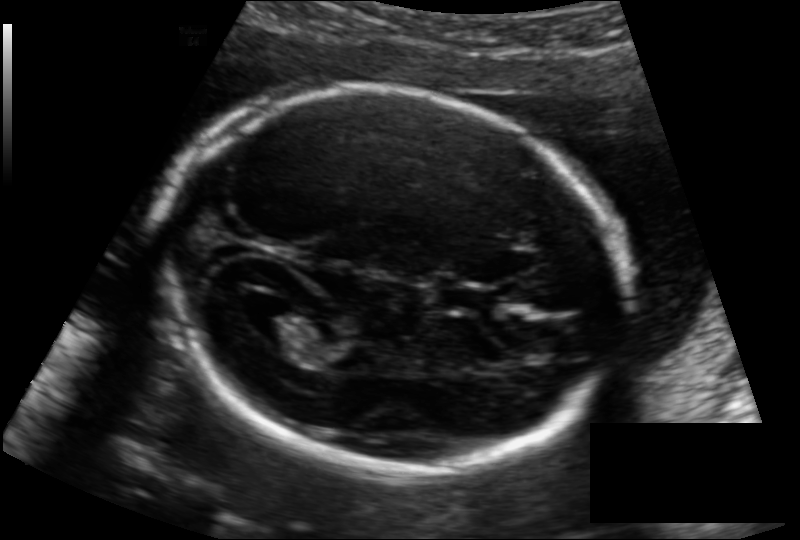
In this fetal head ultrasound, give the bounding box of the fetal head. Image width: 106.5 mm.

[162,89,625,472]